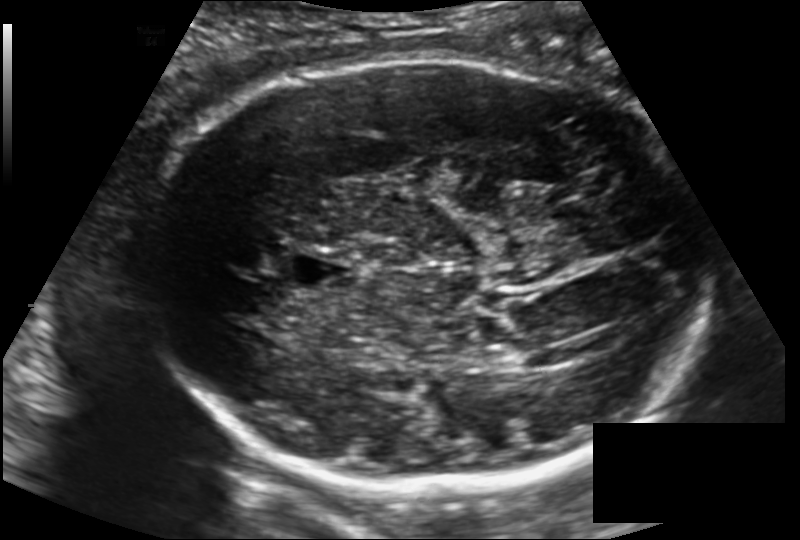
Estimate the fetal head circumference from this 2D ultrasound.

Head circumference: 272.1 mm (image width 136.5 mm).